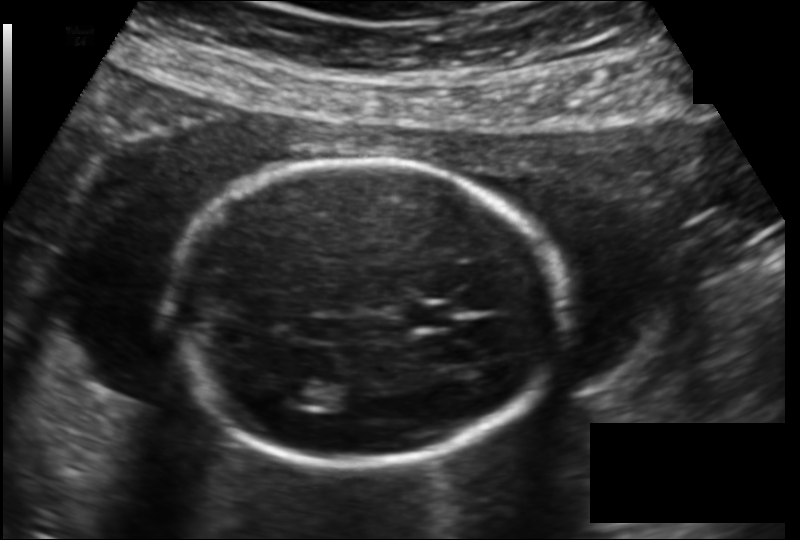
What is the fetal head circumference? Image width is 119.1 mm.

171.3 mm